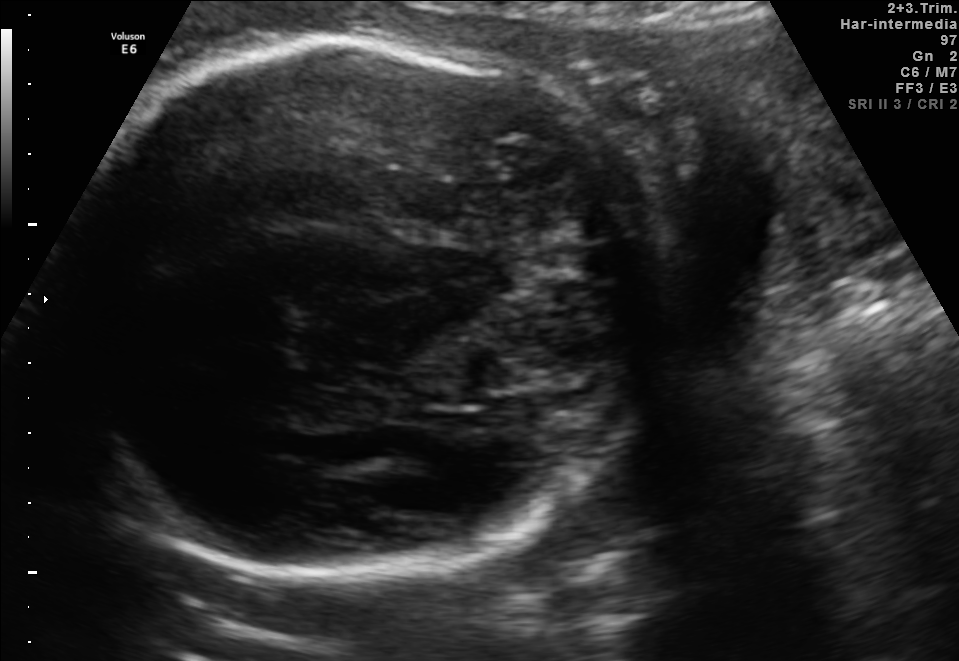
Fetal brain, trans-thalamic plane. Locate the fetal head.

Head: [61,35,672,574]